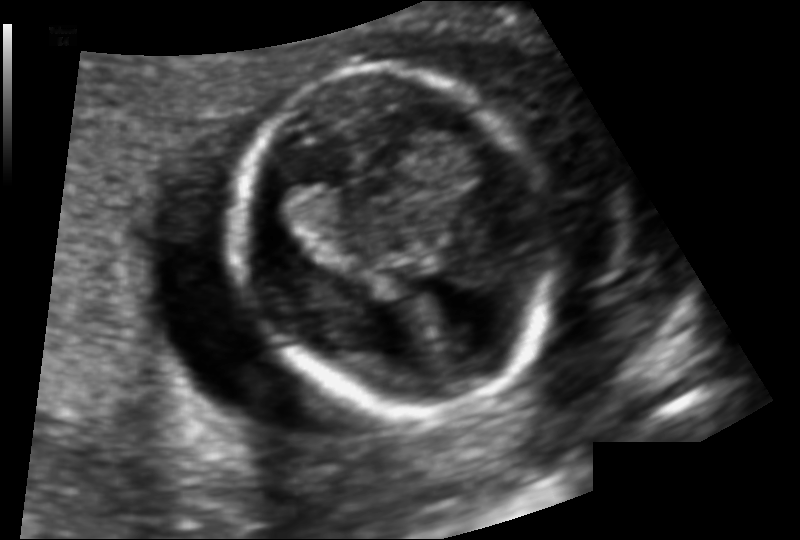
In this fetal head ultrasound, give bounding boxes for the head outline, cavum septum pellucidum (CSP), and lateral ventricle (LV), where visible. Image width: 85.7 mm.

Head: [234,63,546,410]